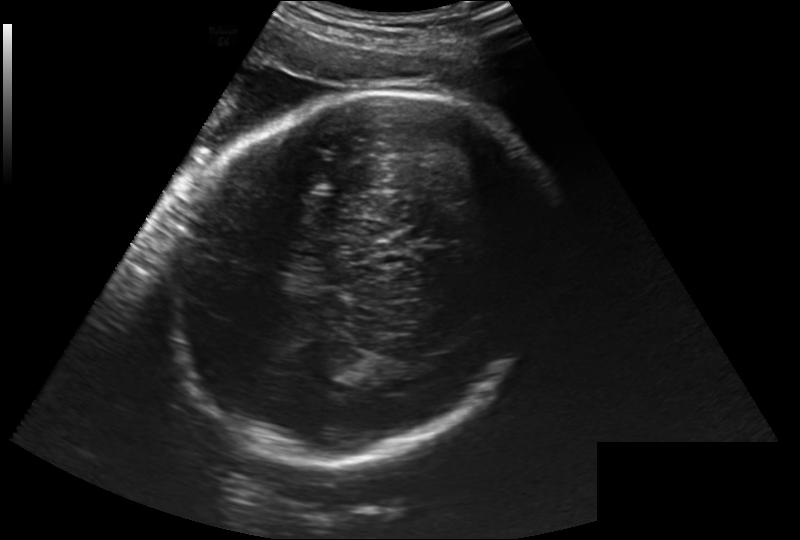
From this fetal ultrasound, estimate the head circumference (image width 208.2 mm).

Head circumference: 321.3 mm.